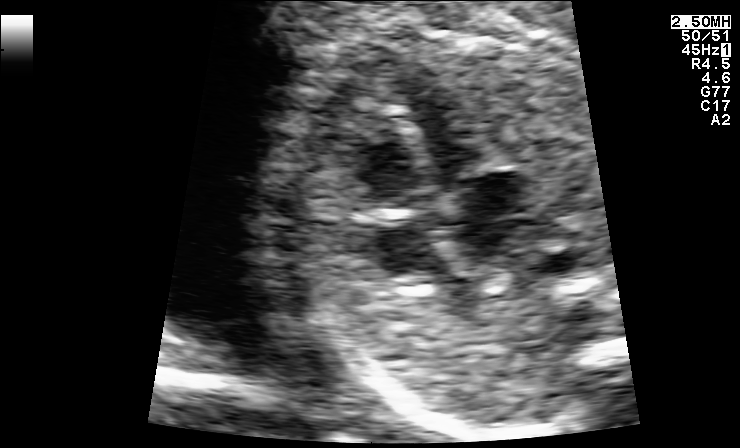
Which standard ultrasound plane is shown: fetal abdomen, fetal brain, fetal femur, fetal thorax, maternal cervix, or other? If it's fetal brain and one of the three standard brain planes (trans-thalamic, trans-cerebellum, trans-ventricular), name which.

Fetal thorax